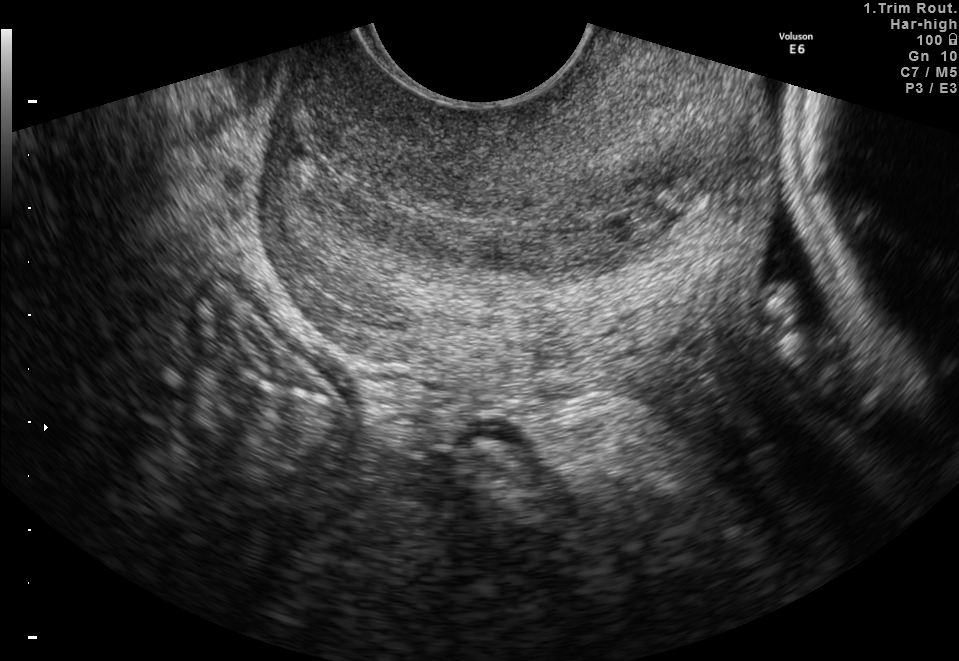
This is a 2D ultrasound frame. Does it show fetal abdomen, fetal brain, fetal femur, fetal thorax, maternal cervix, or other? If it's fetal brain and one of the three standard brain planes (trans-thalamic, trans-cerebellum, trans-ventricular), name which.

Maternal cervix